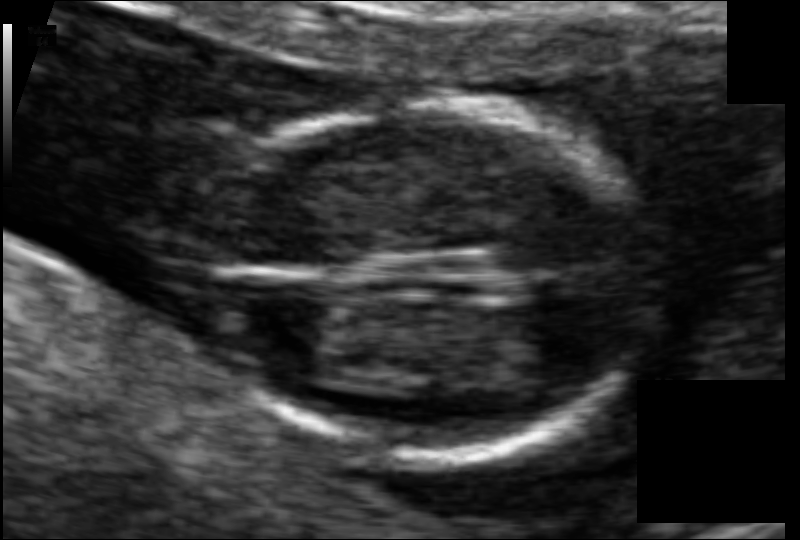
Measure the fetal head circumference shown in this ultrasound image. Image width: 51.8 mm.

Head circumference: 84.0 mm.